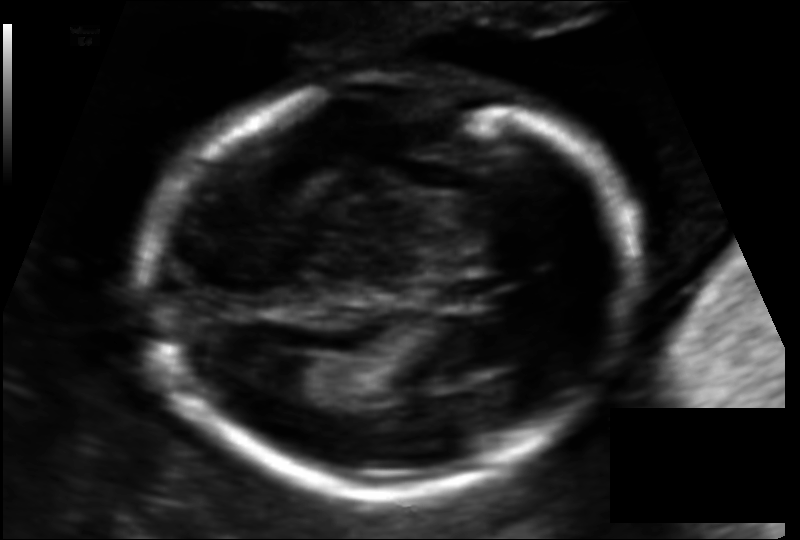
In this fetal head ultrasound, give the bounding box of the fetal head. Image width: 92.3 mm.

[143,76,635,490]